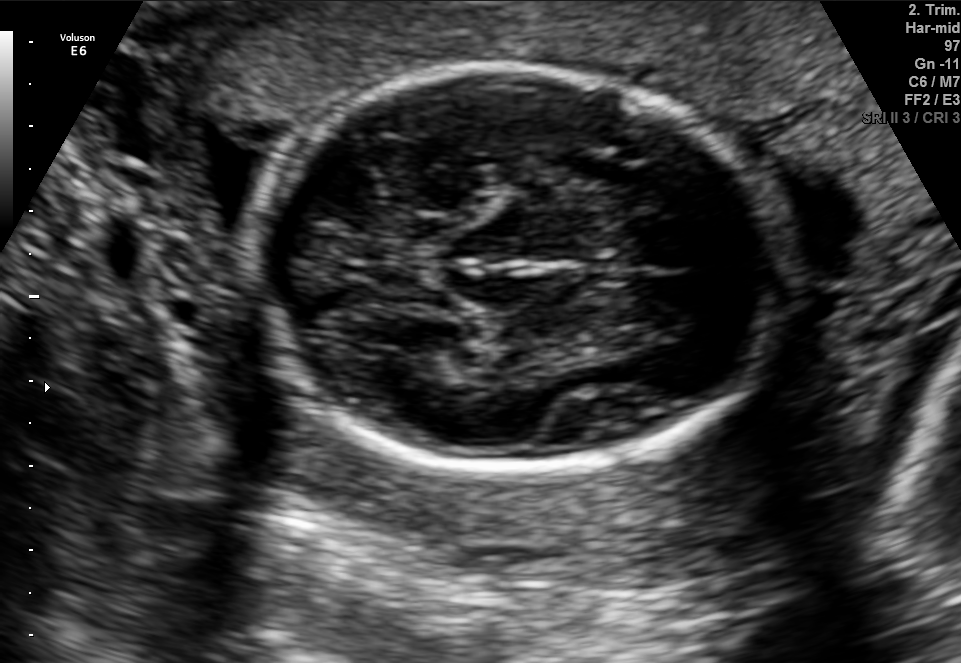
Fetal brain, trans-thalamic plane. Where is the fetal head?

Head bounding box: [259,69,791,469]